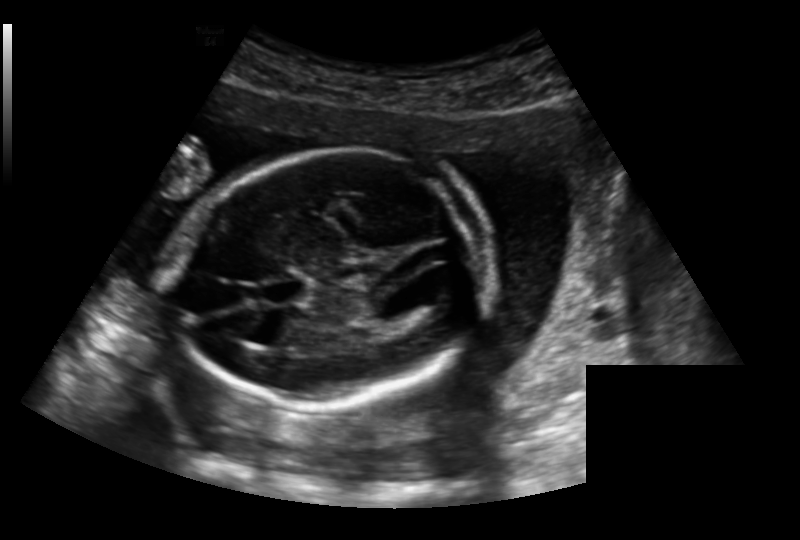
Measure the fetal head circumference shown in this ultrasound image. Image width: 152.5 mm.

Head circumference: 171.8 mm.